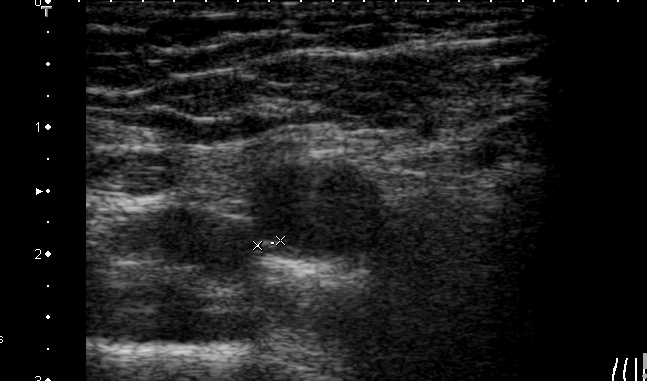
Classify this ultrasound image as one of these — fetal abdomen, fetal brain, fetal femur, fetal thorax, maternal cervix, or other. If it's fetal brain and one of the three standard brain planes (trans-thalamic, trans-cerebellum, trans-ventricular), name which.

Other